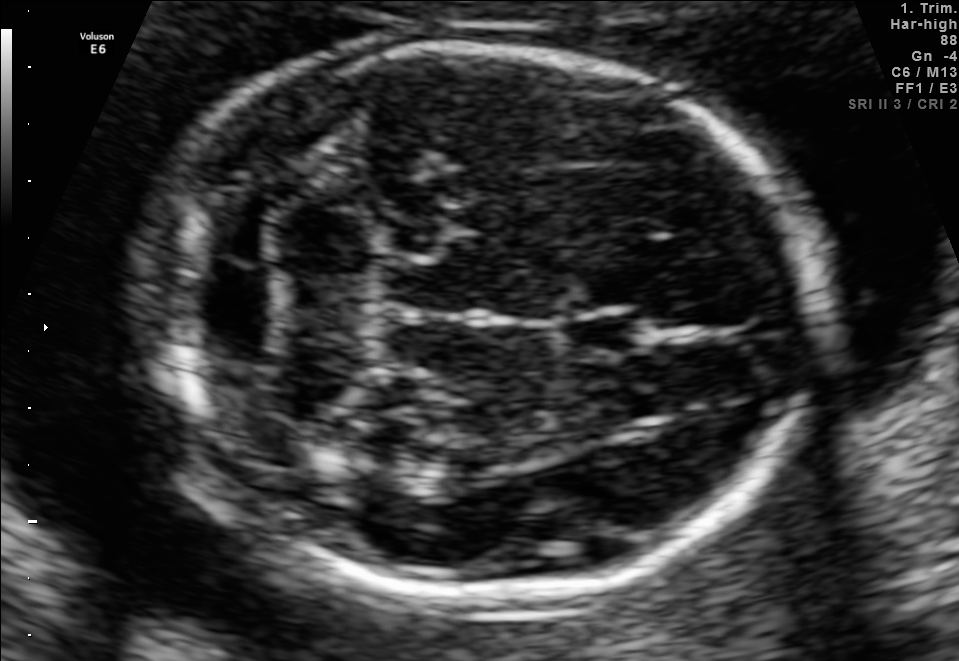
Fetal brain, trans-cerebellum plane. Give [x1,y1,x2,y2] bounding boxes for each visible structure among: fetal head, CSP, LV.

Head: [138,48,821,597]
CSP: [565,305,650,359]